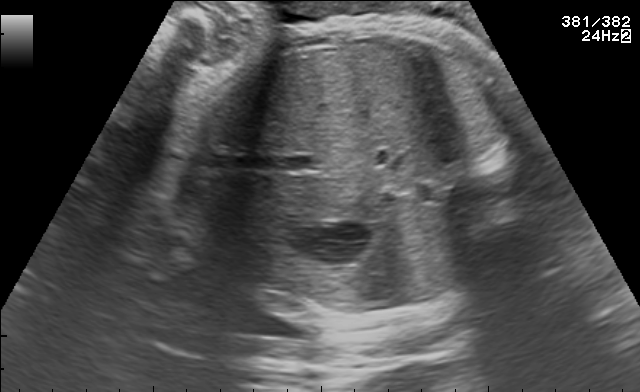
This is a 2D ultrasound frame. Does it show fetal abdomen, fetal brain, fetal femur, fetal thorax, maternal cervix, or other? If it's fetal brain and one of the three standard brain planes (trans-thalamic, trans-cerebellum, trans-ventricular), name which.

Fetal abdomen